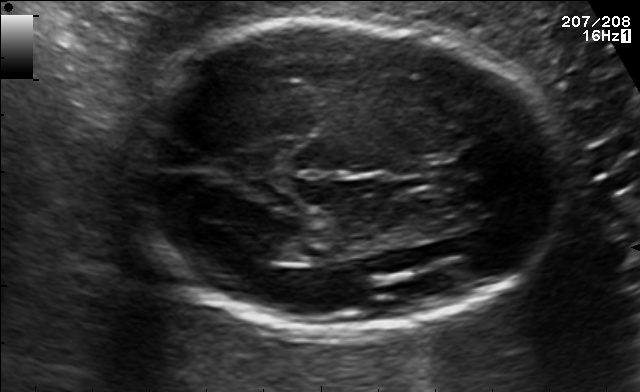
In this fetal brain, trans-thalamic plane, give bounding boxes for the head outline, cavum septum pellucidum (CSP), and lateral ventricle (LV), where visible.

Head: [125,22,566,330]
Lateral ventricle: [259,237,314,263]